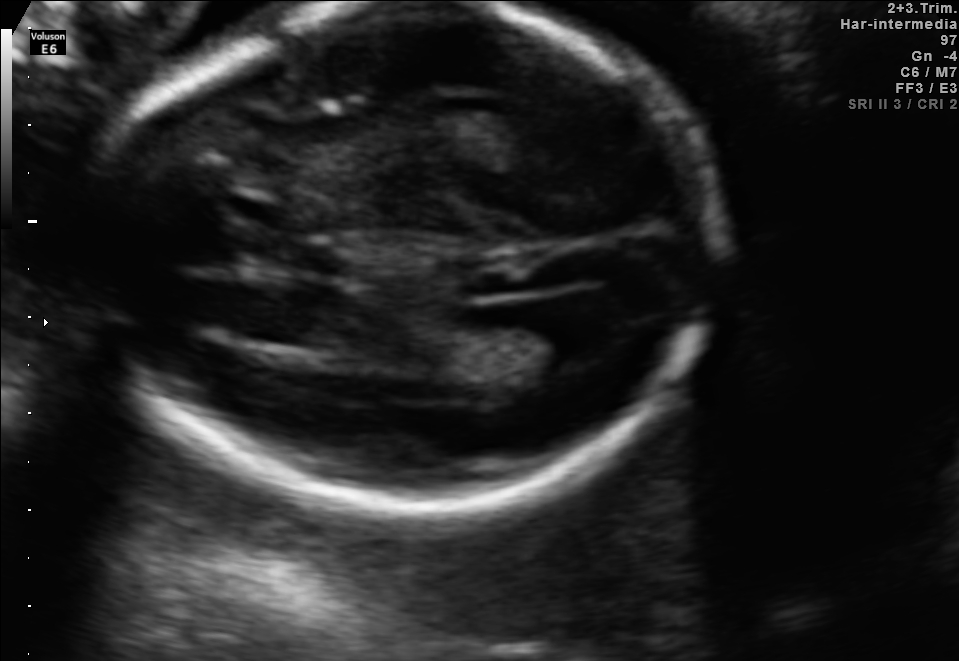
Fetal brain, trans-ventricular plane. Locate the fetal head.

Head: [74,1,741,526]